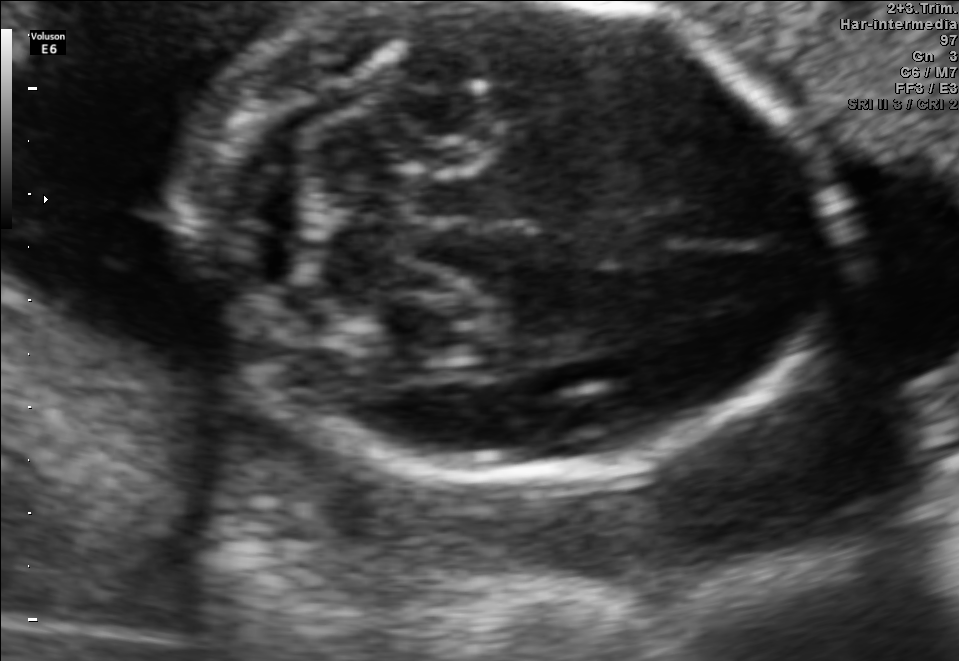
Fetal brain, trans-cerebellum plane. Locate the fetal head.

Head: [174,4,841,469]